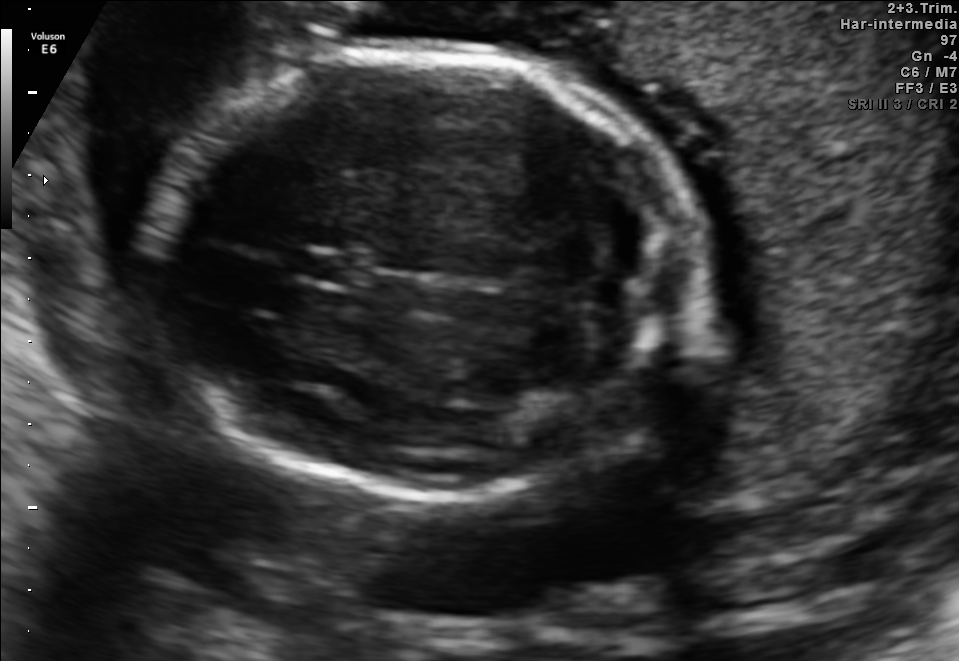
In this fetal brain, trans-cerebellum plane, give the bounding box of the fetal head.

[154,49,701,496]